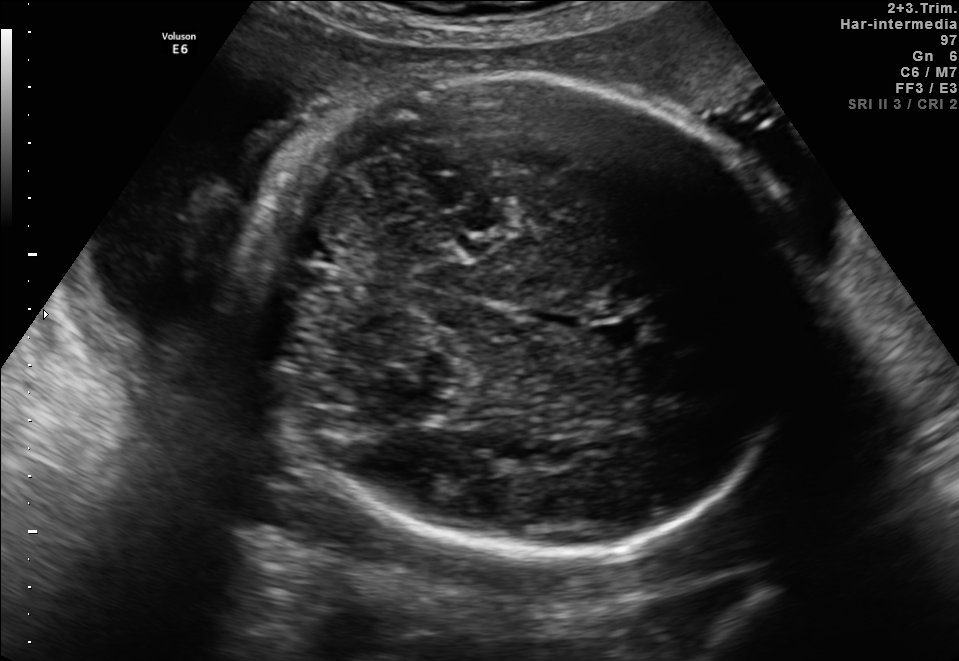
In this fetal brain, trans-cerebellum plane, give the bounding box of the cavum septum pellucidum.

[585,312,654,358]